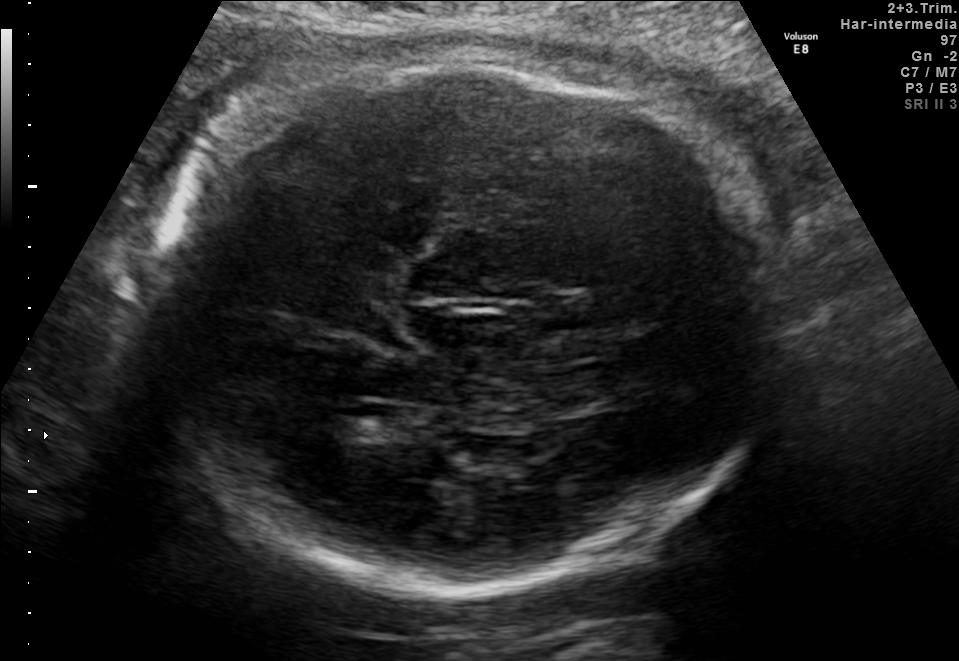
Fetal brain, trans-thalamic plane. Give [x1,y1,x2,y2] bounding boxes for each visible structure among: fetal head, CSP, LV.

Head: [148,63,789,588]
Lateral ventricle: [335,400,416,440]